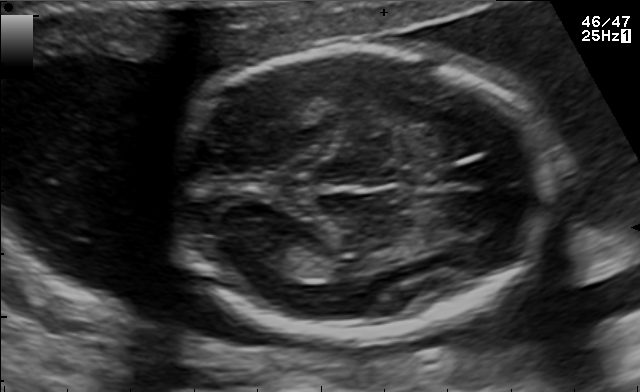
In this fetal brain, trans-thalamic plane, give bounding boxes for the head outline, cavum septum pellucidum (CSP), and lateral ventricle (LV), where visible.

Head: [172,48,546,338]
Lateral ventricle: [231,223,309,278]